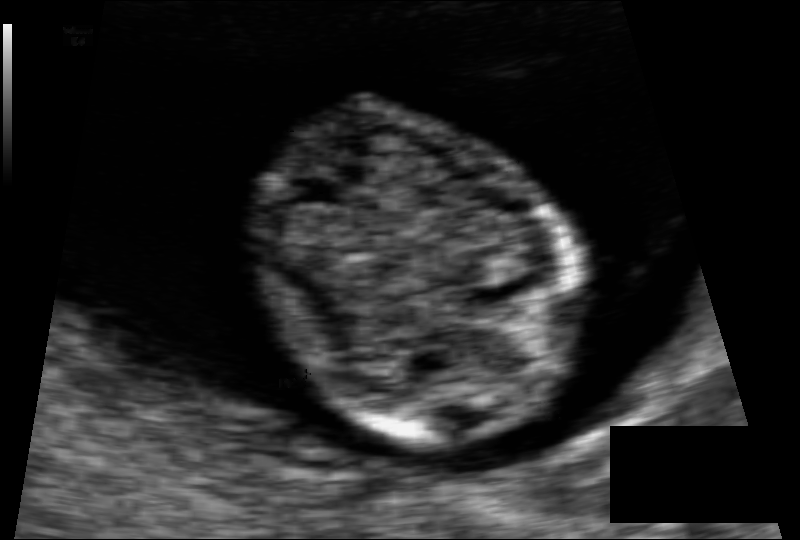
Measure the fetal head circumference shown in this ultrasound image. Image width: 49.5 mm.

Head circumference: 65.7 mm.